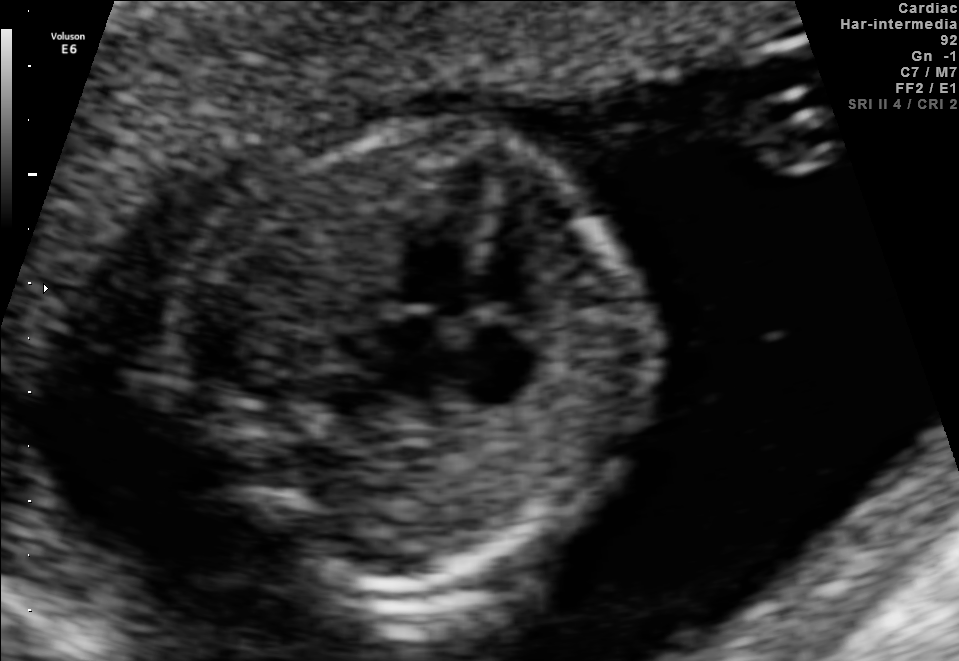
Identify the standard plane in this ultrasound image: fetal abdomen, fetal brain, fetal femur, fetal thorax, maternal cervix, or other. If it's fetal brain and one of the three standard brain planes (trans-thalamic, trans-cerebellum, trans-ventricular), name which.

Fetal thorax